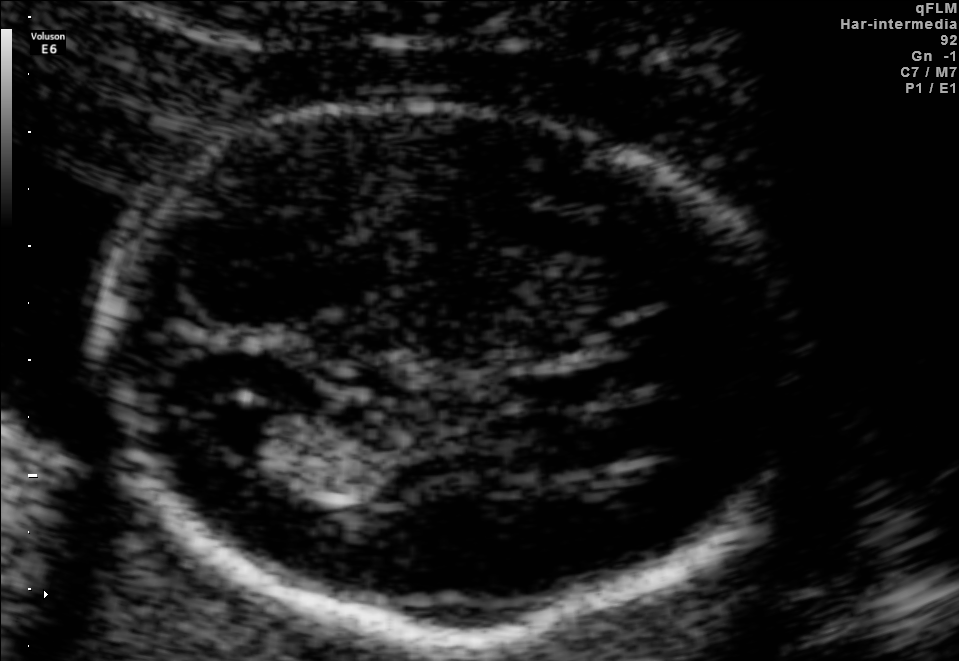
Which standard ultrasound plane is shown: fetal abdomen, fetal brain, fetal femur, fetal thorax, maternal cervix, or other? If it's fetal brain and one of the three standard brain planes (trans-thalamic, trans-cerebellum, trans-ventricular), name which.

Fetal brain (trans-ventricular plane)